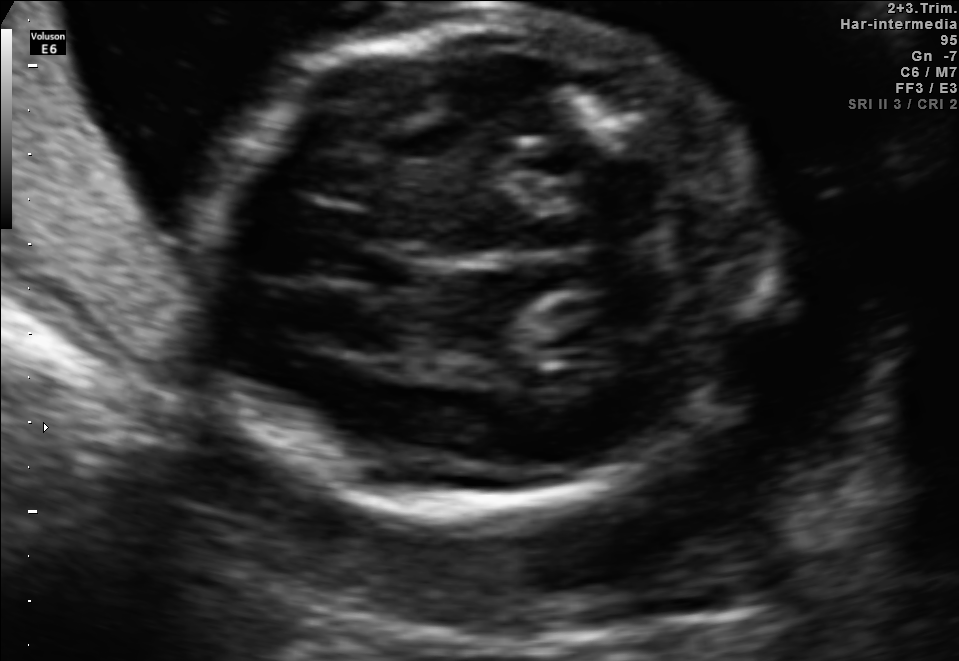
Fetal brain, trans-cerebellum plane. Give [x1,y1,x2,y2] bounding boxes for each visible structure among: fetal head, CSP, LV.

Head: [198,5,763,508]
CSP: [348,245,426,295]